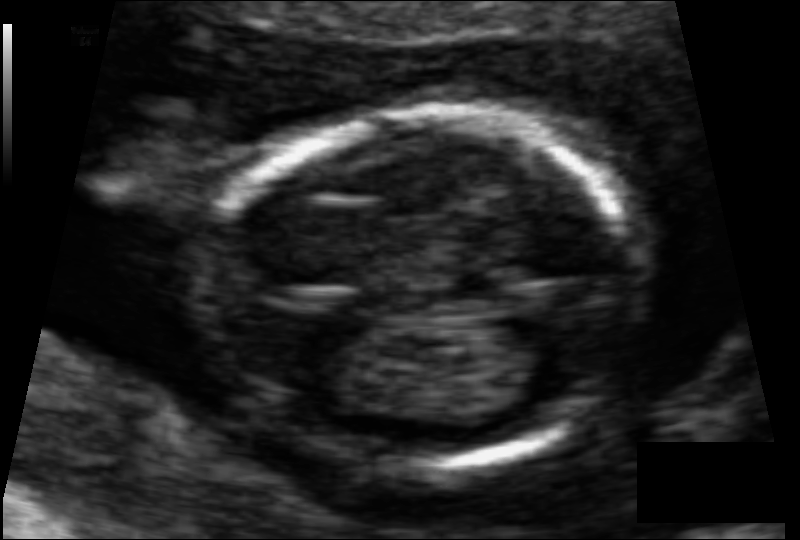
Fetal head ultrasound. Image width: 52.3 mm. Where is the fetal head?

Head bounding box: [206,109,642,475]